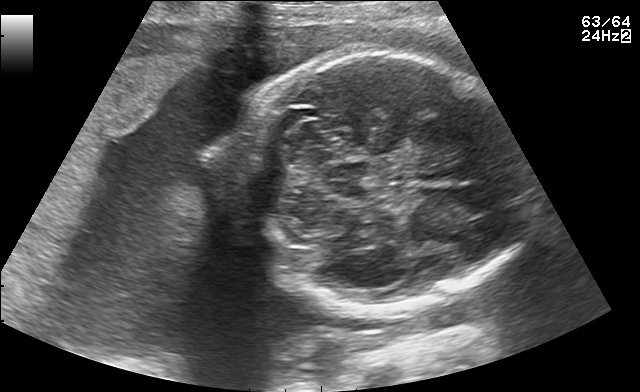
Fetal brain, trans-cerebellum plane. Locate the fetal head.

Head: [234,54,521,313]